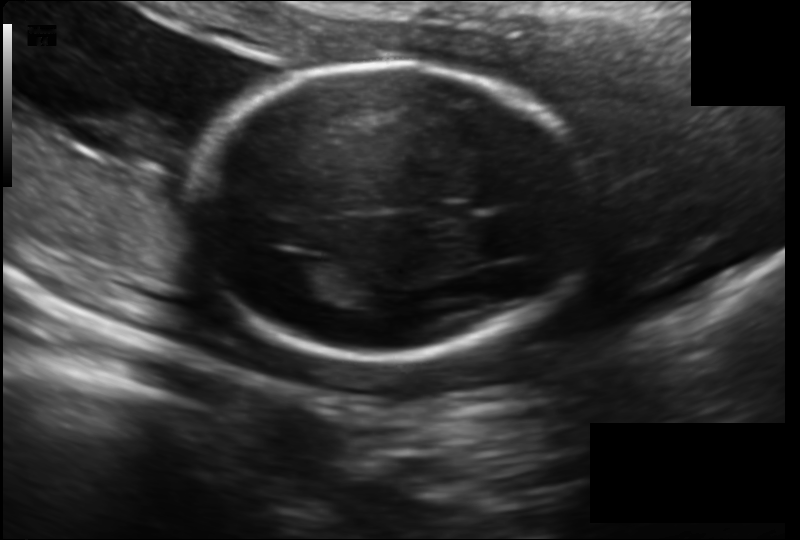
What is the fetal head circumference? Image width is 126.8 mm.

180.8 mm